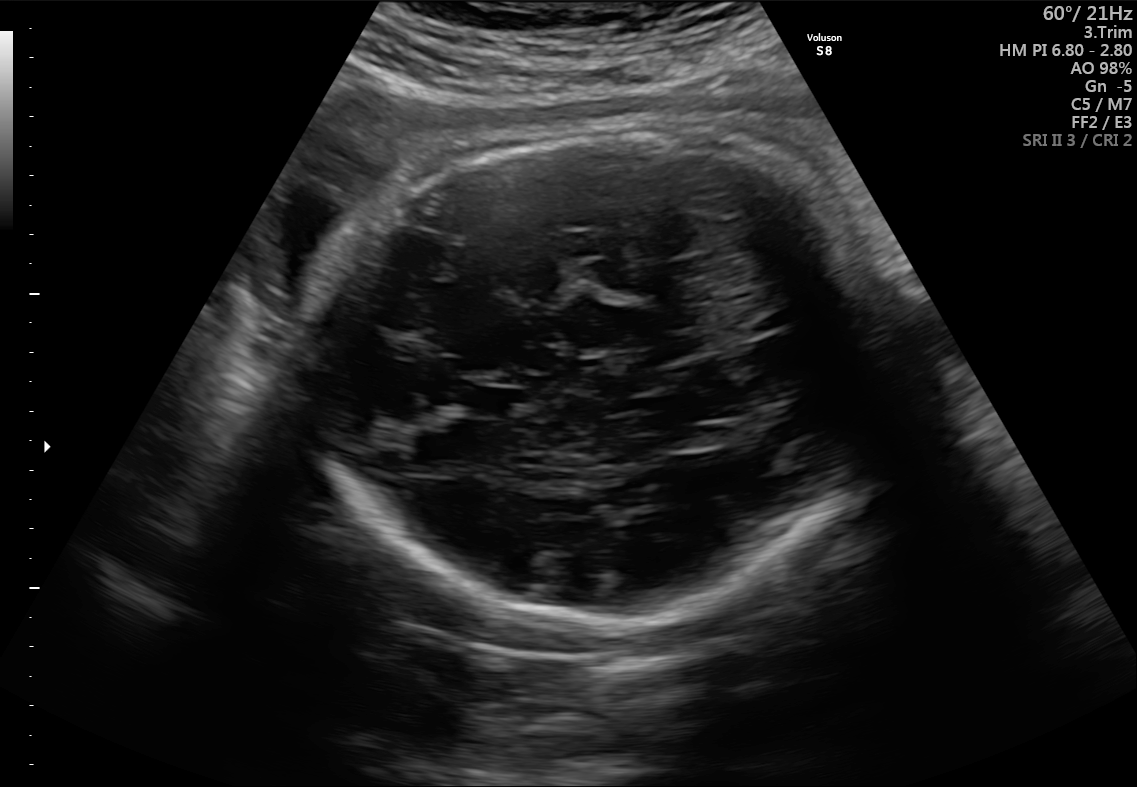
Fetal brain, trans-thalamic plane. Where is the fetal head?

Head bounding box: [313,131,890,623]